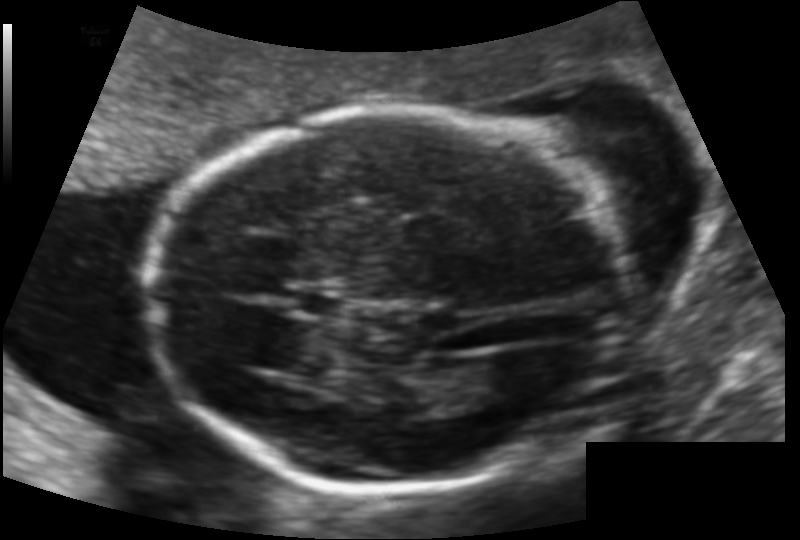
What is the fetal head circumference? Image width is 94.5 mm.

163.6 mm